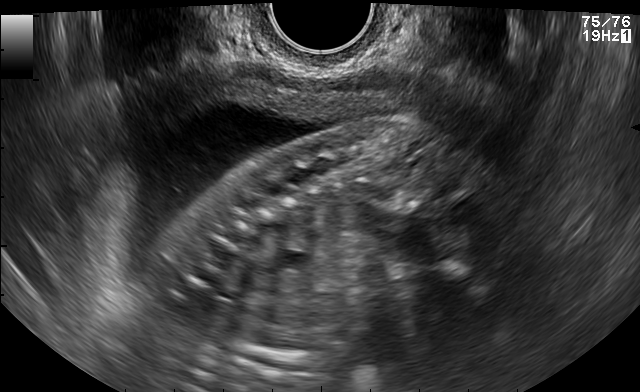
Identify the standard plane in this ultrasound image: fetal abdomen, fetal brain, fetal femur, fetal thorax, maternal cervix, or other. If it's fetal brain and one of the three standard brain planes (trans-thalamic, trans-cerebellum, trans-ventricular), name which.

Other